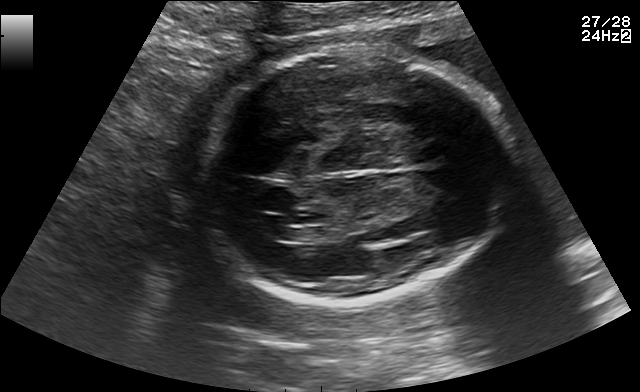
Fetal brain, trans-ventricular plane. Locate the fetal head and, if visible, the cavum septum pellucidum (CSP) and lateral ventricle (LV). Give bounding boxes as [x1,y1,x2,y2].

Head: [200,45,515,308]